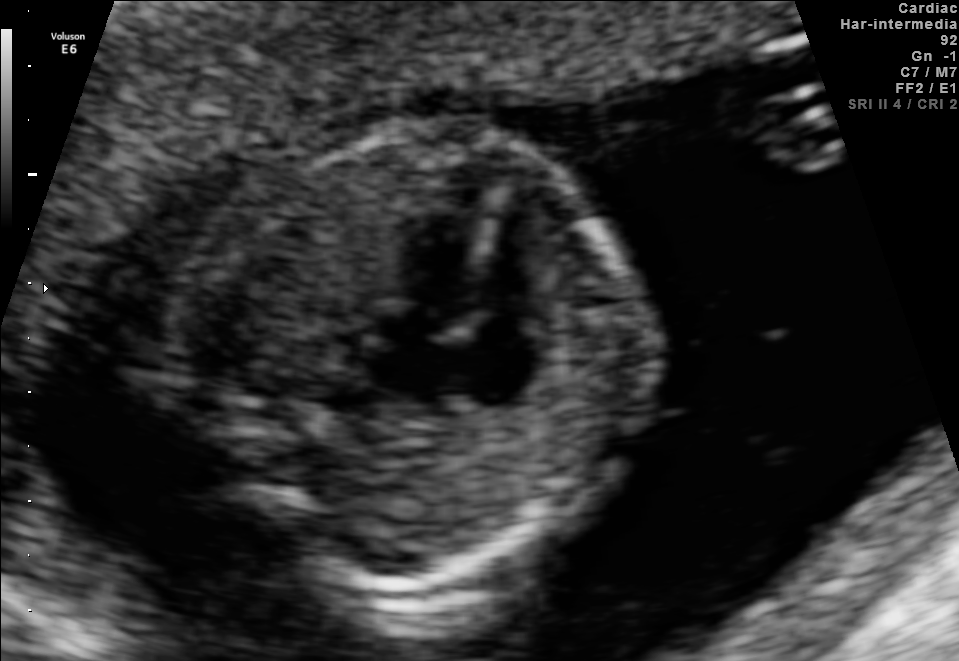
Identify the standard plane in this ultrasound image: fetal abdomen, fetal brain, fetal femur, fetal thorax, maternal cervix, or other. If it's fetal brain and one of the three standard brain planes (trans-thalamic, trans-cerebellum, trans-ventricular), name which.

Fetal thorax